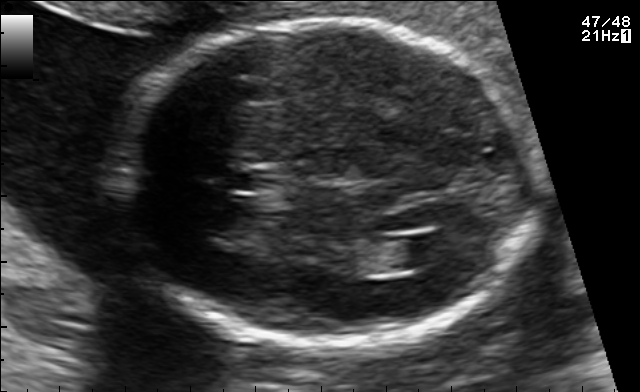
Fetal brain, trans-ventricular plane. Locate the cavum septum pellucidum.

CSP: [231,169,273,191]